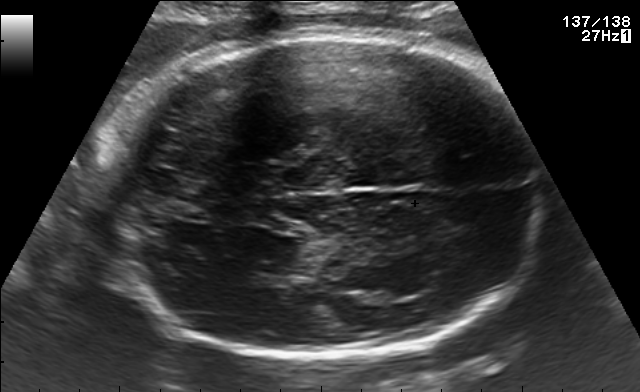
In this fetal brain, trans-thalamic plane, give bounding boxes for the head outline, cavum septum pellucidum (CSP), and lateral ventricle (LV), where visible.

Head: [97,34,543,361]